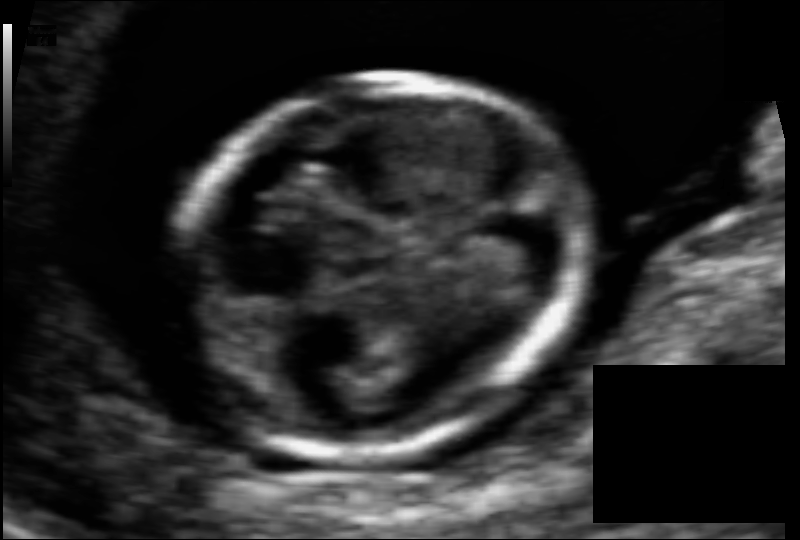
What is the fetal head circumference? Image width is 43.2 mm.

69.8 mm